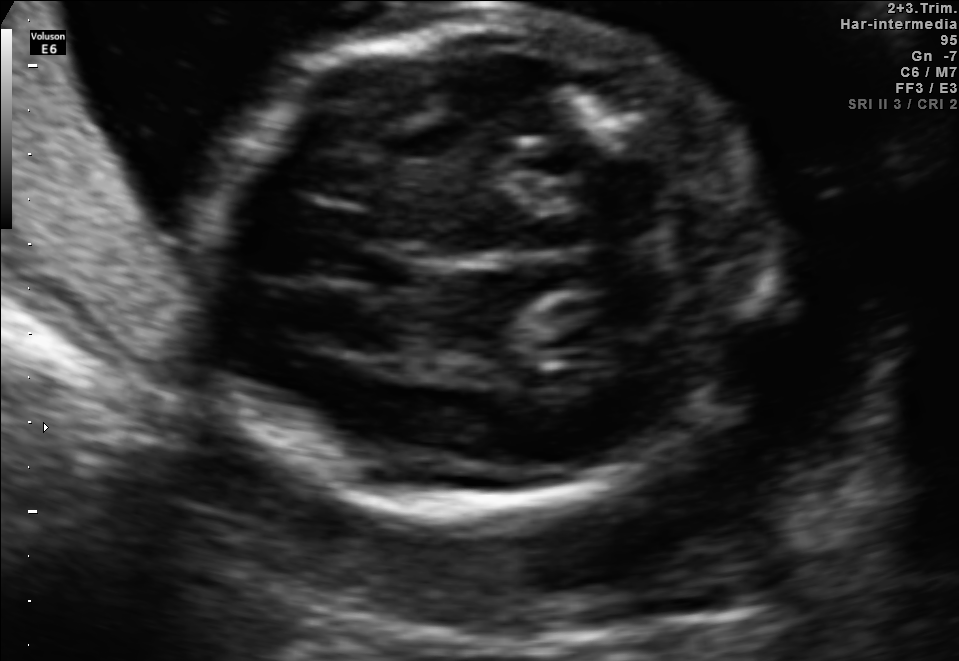
Fetal brain, trans-cerebellum plane. Locate the cavum septum pellucidum.

CSP: [348,245,426,295]